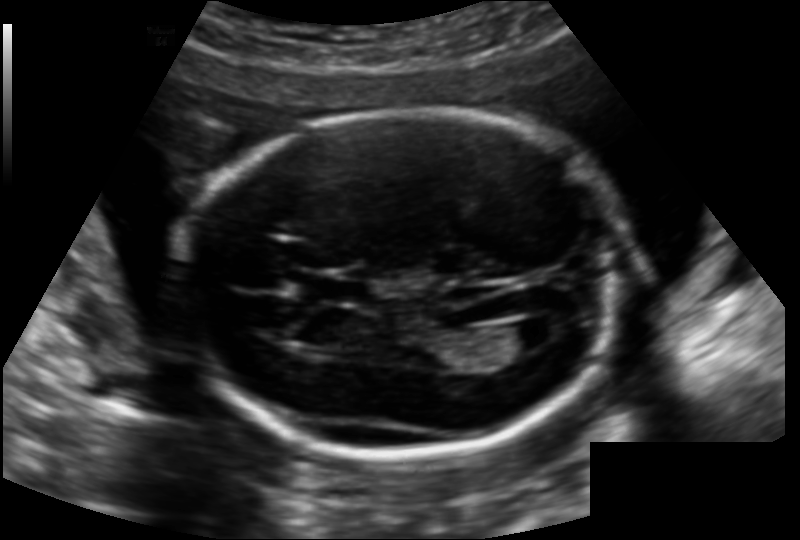
Fetal head ultrasound. Image width: 113.4 mm. Locate the fetal head and, if visible, the cavum septum pellucidum (CSP) and lateral ventricle (LV). Give bounding boxes as [x1,y1,x2,y2].

Head: [184,109,618,453]
CSP: [302,274,368,305]
Lateral ventricle: [497,313,556,357]